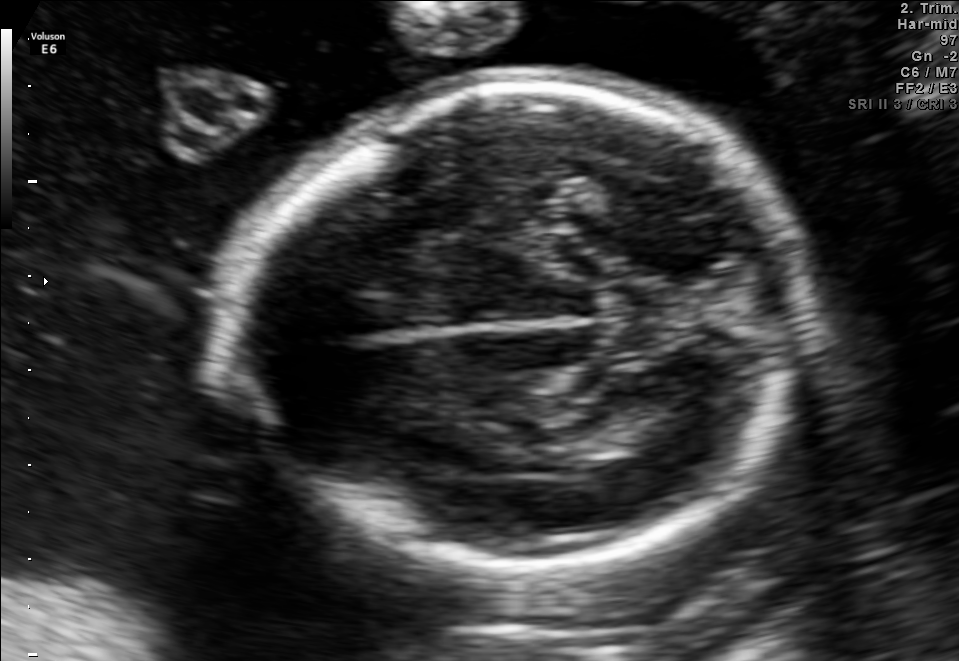
Fetal brain, trans-thalamic plane. Locate the fetal head and, if visible, the cavum septum pellucidum (CSP) and lateral ventricle (LV). Give bounding boxes as [x1,y1,x2,y2].

Head: [239,81,816,570]